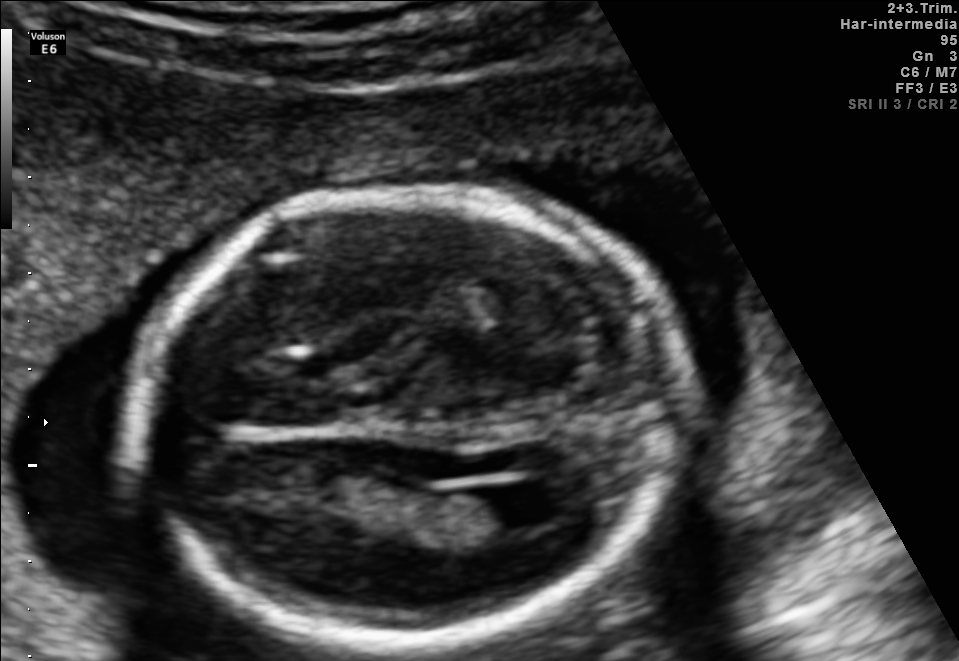
Fetal brain, trans-ventricular plane. Locate the fetal head and, if visible, the cavum septum pellucidum (CSP) and lateral ventricle (LV). Give bounding boxes as [x1,y1,x2,y2].

Head: [121,177,702,658]
Lateral ventricle: [466,474,566,539]